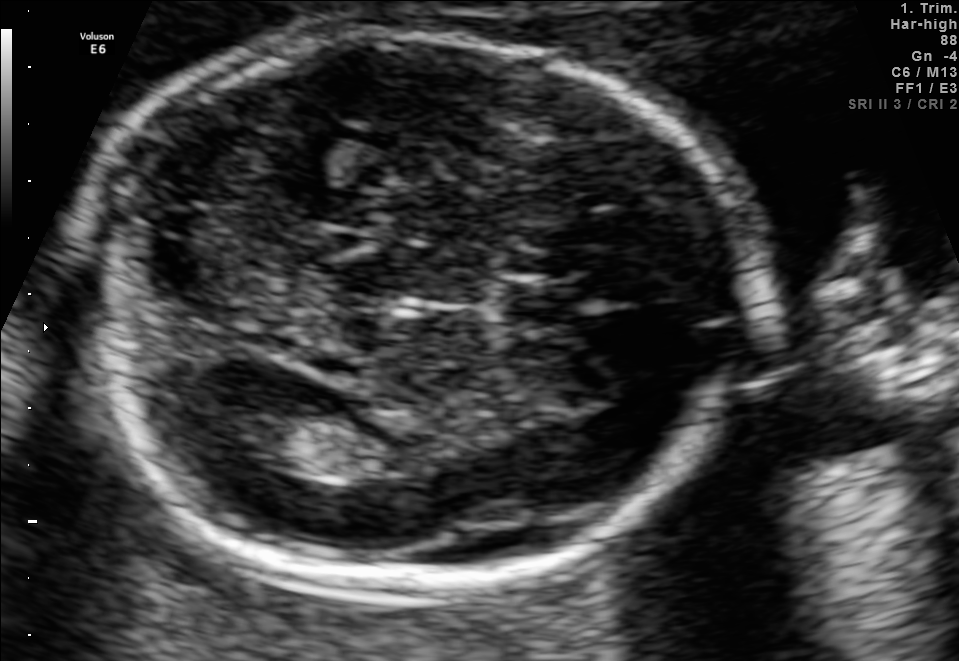
In this fetal brain, trans-ventricular plane, give bounding boxes for the head outline, cavum septum pellucidum (CSP), and lateral ventricle (LV), where visible.

Head: [63,25,766,604]
CSP: [508,285,595,324]
Lateral ventricle: [216,389,324,473]